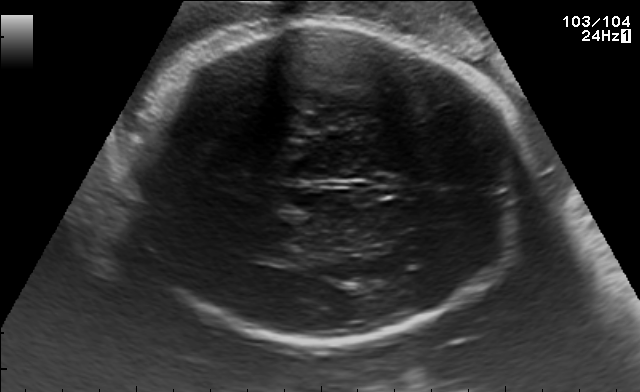
Fetal brain, trans-thalamic plane. Locate the fetal head and, if visible, the cavum septum pellucidum (CSP) and lateral ventricle (LV). Give bounding boxes as [x1,y1,x2,y2].

Head: [125,24,530,342]